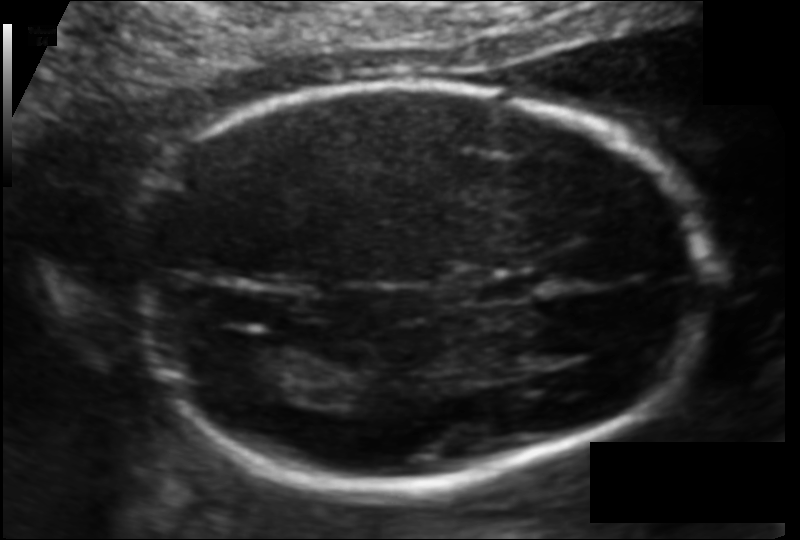
From this fetal ultrasound, estimate the head circumference (image width 87.4 mm).

Head circumference: 172.3 mm.